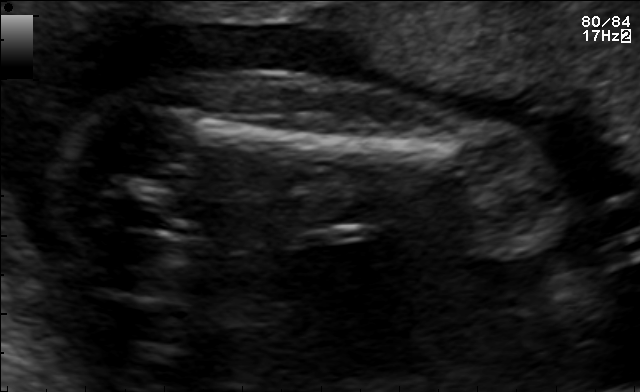
Classify this ultrasound image as one of these — fetal abdomen, fetal brain, fetal femur, fetal thorax, maternal cervix, or other. If it's fetal brain and one of the three standard brain planes (trans-thalamic, trans-cerebellum, trans-ventricular), name which.

Fetal femur